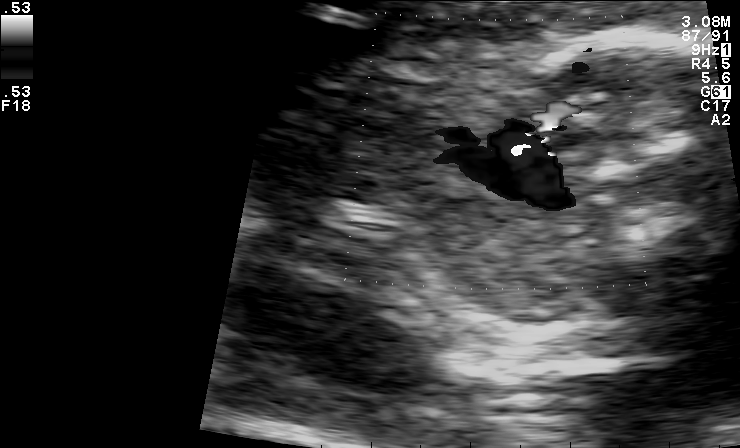
This is a 2D ultrasound frame. Does it show fetal abdomen, fetal brain, fetal femur, fetal thorax, maternal cervix, or other? If it's fetal brain and one of the three standard brain planes (trans-thalamic, trans-cerebellum, trans-ventricular), name which.

Other